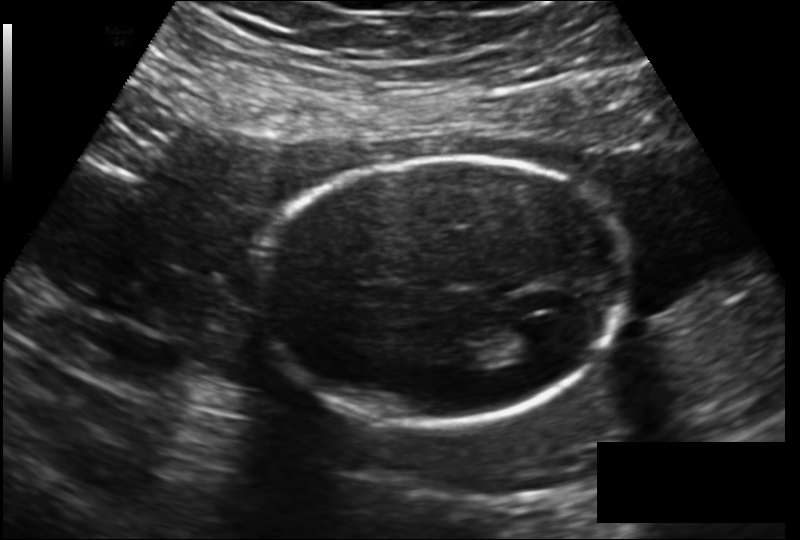
Fetal head ultrasound. Image width: 137.8 mm. Locate the lateral ventricle.

Lateral ventricle: [501,323,552,360]